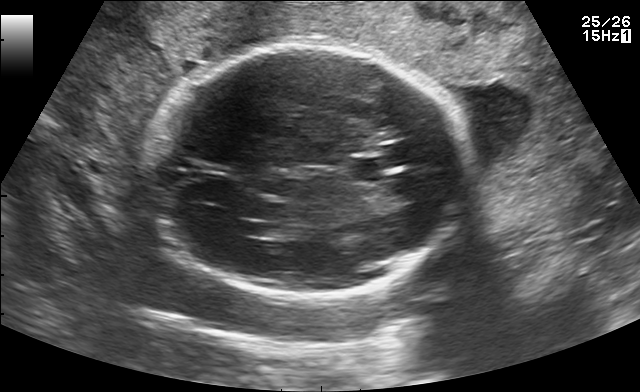
Fetal brain, trans-ventricular plane. Locate the fetal head.

Head: [138,38,479,305]